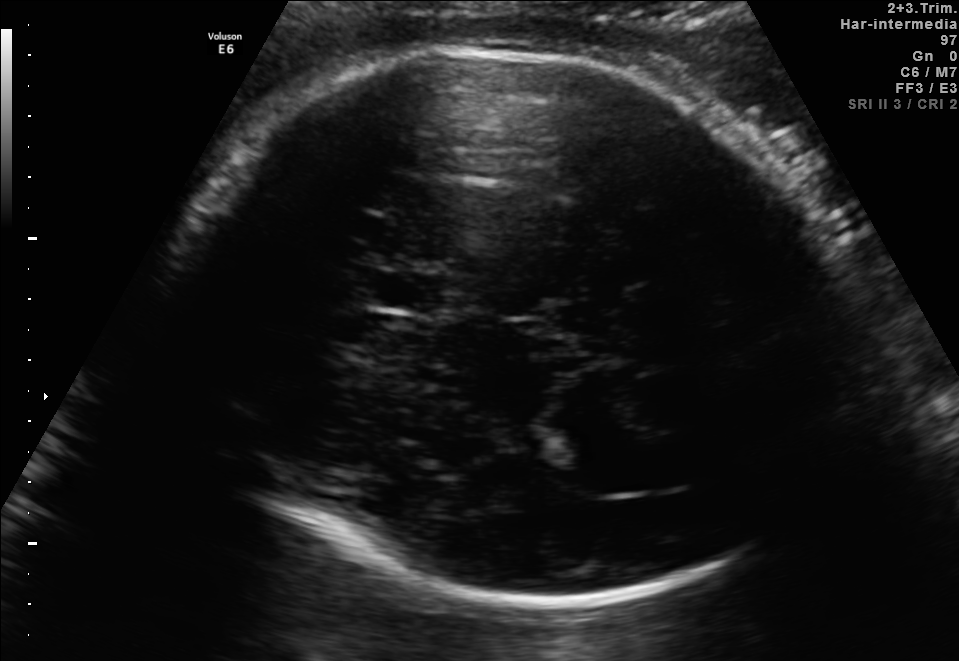
Fetal brain, trans-thalamic plane. Locate the lateral ventricle.

Lateral ventricle: [560,442,680,499]